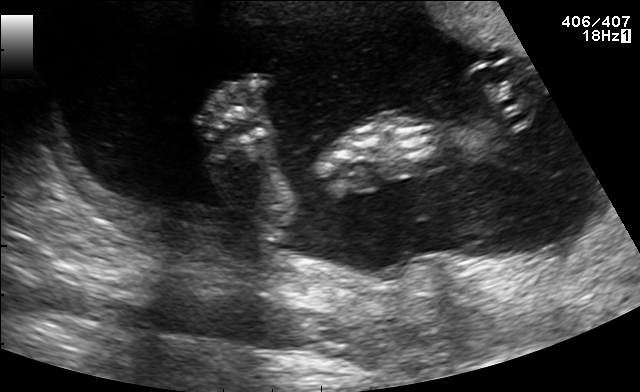
Classify this ultrasound image as one of these — fetal abdomen, fetal brain, fetal femur, fetal thorax, maternal cervix, or other. If it's fetal brain and one of the three standard brain planes (trans-thalamic, trans-cerebellum, trans-ventricular), name which.

Other